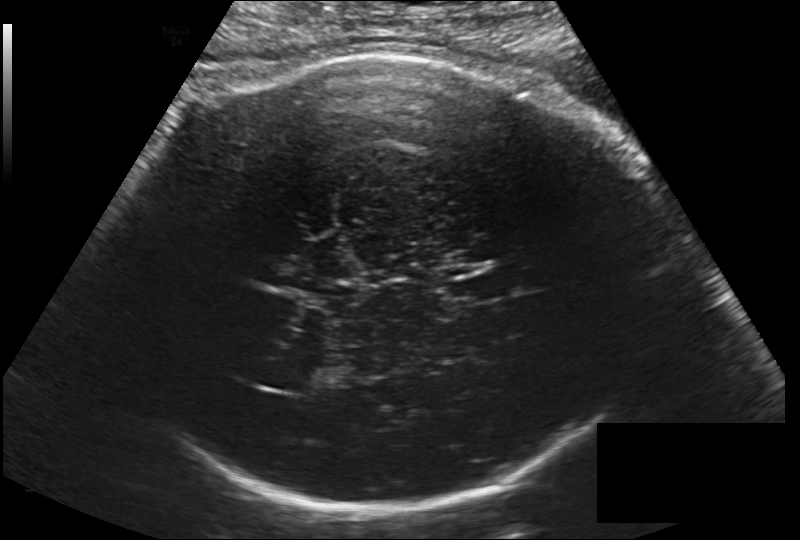
Estimate the fetal head circumference from this 2D ultrasound. Image width: 162.2 mm.

Head circumference: 331.7 mm.